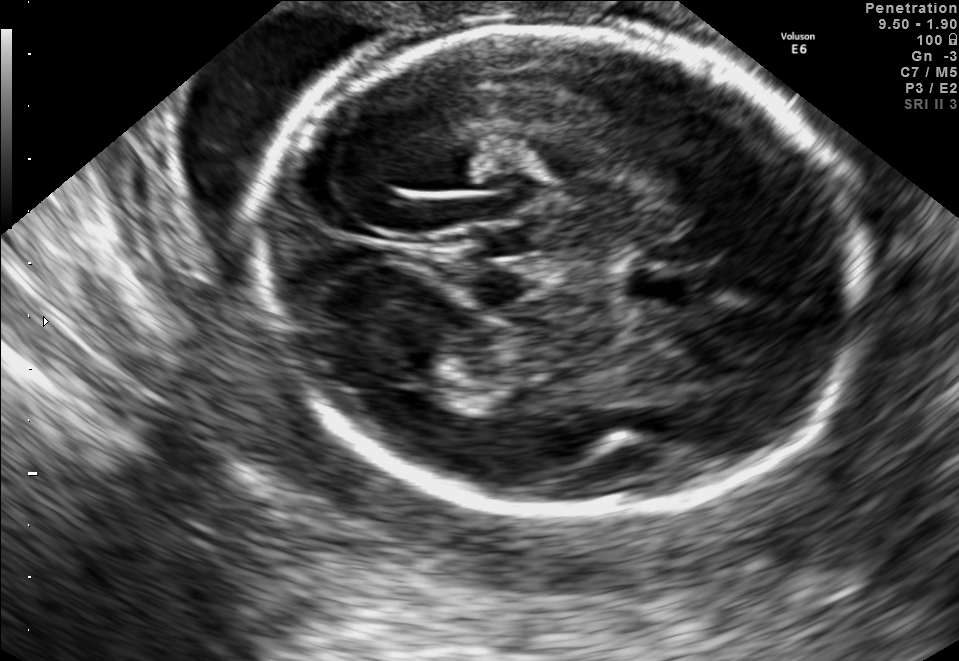
Fetal brain, trans-thalamic plane. Locate the lateral ventricle.

Lateral ventricle: [386,359,470,413]